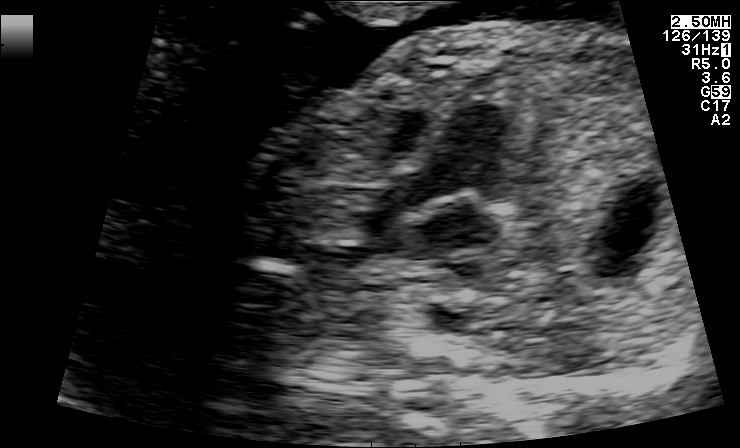
Identify the standard plane in this ultrasound image: fetal abdomen, fetal brain, fetal femur, fetal thorax, maternal cervix, or other. If it's fetal brain and one of the three standard brain planes (trans-thalamic, trans-cerebellum, trans-ventricular), name which.

Other